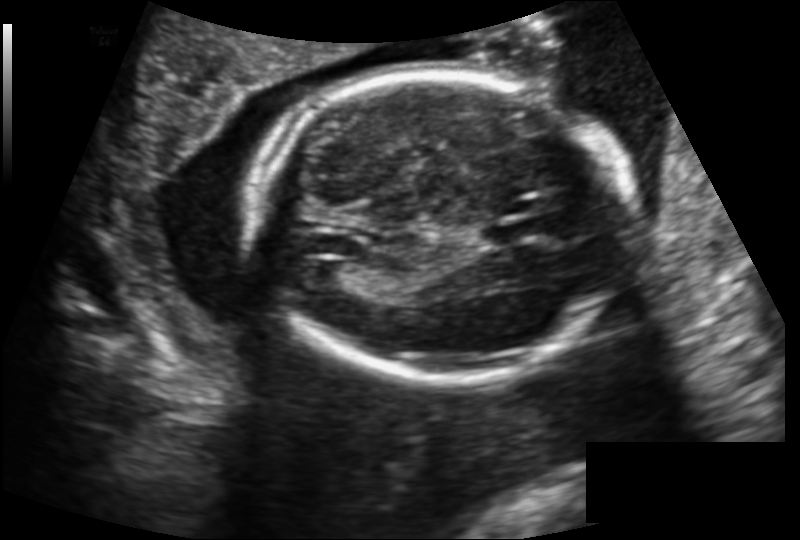
Fetal head ultrasound. Image width: 127.5 mm. Where is the fetal head?

Head bounding box: [250,70,631,380]